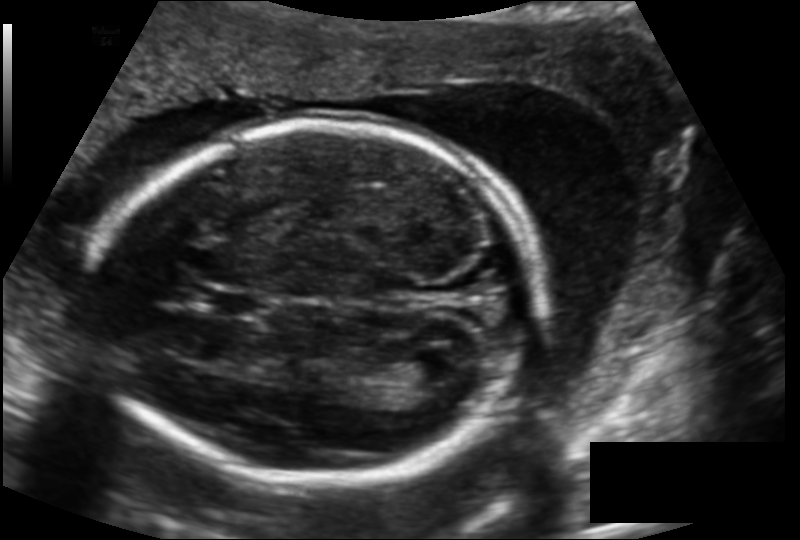
From this fetal ultrasound, estimate the head circumference (image width 114.6 mm).

Head circumference: 184.3 mm.